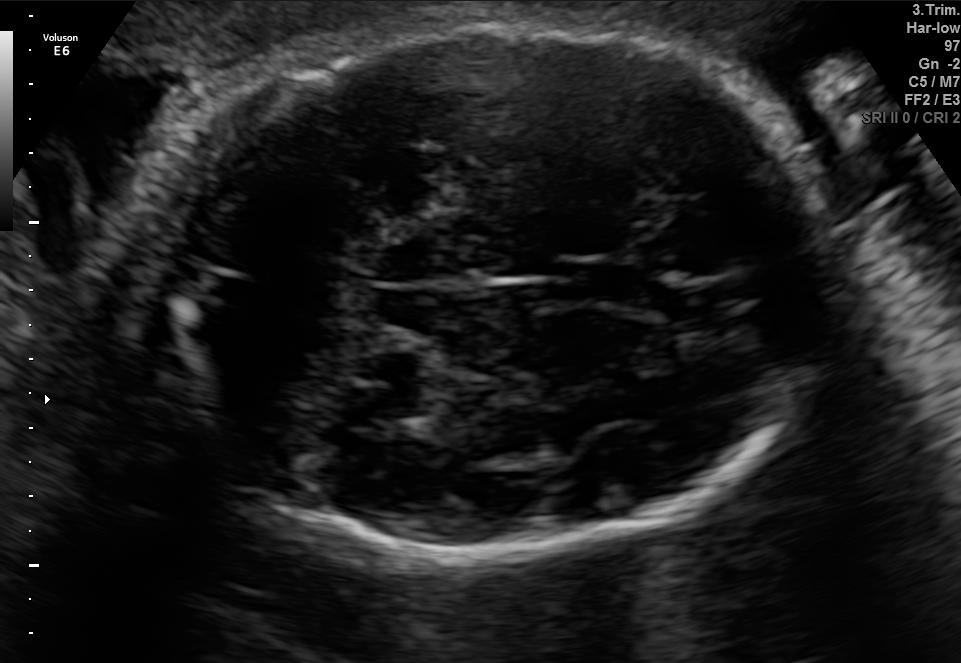
Classify this ultrasound image as one of these — fetal abdomen, fetal brain, fetal femur, fetal thorax, maternal cervix, or other. If it's fetal brain and one of the three standard brain planes (trans-thalamic, trans-cerebellum, trans-ventricular), name which.

Fetal brain (trans-cerebellum plane)